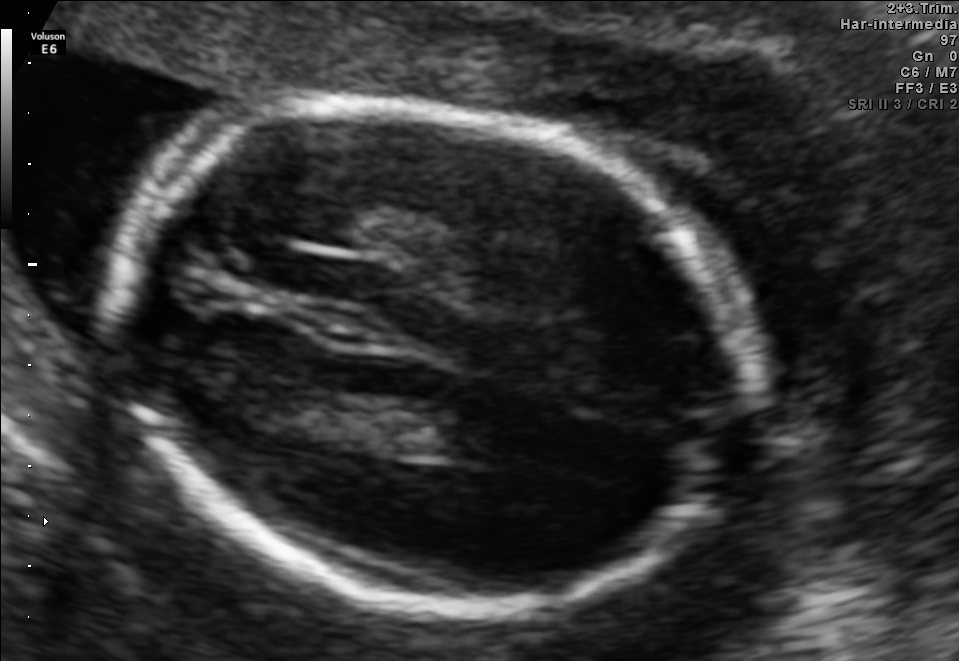
Fetal brain, trans-thalamic plane. Give [x1,y1,x2,y2] bounding boxes for each visible structure among: fetal head, CSP, LV.

Head: [102,100,743,615]